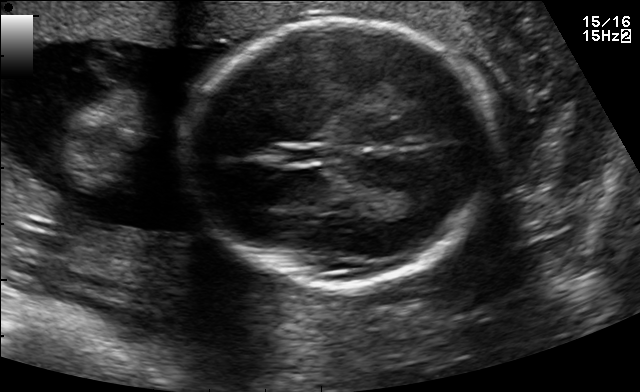
In this fetal brain, trans-thalamic plane, give bounding boxes for the head outline, cavum septum pellucidum (CSP), and lateral ventricle (LV), where visible.

Head: [188,23,495,288]
CSP: [280,144,331,165]